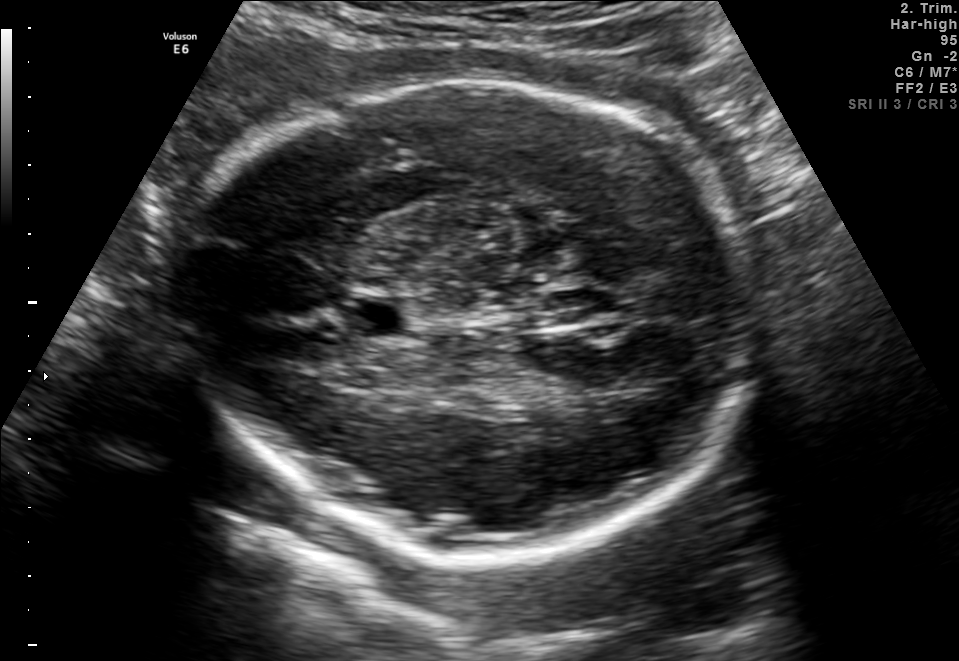
Fetal brain, trans-thalamic plane. Give [x1,y1,x2,y2] bounding boxes for each visible structure among: fetal head, CSP, LV.

Head: [180,76,751,547]
CSP: [351,297,407,338]